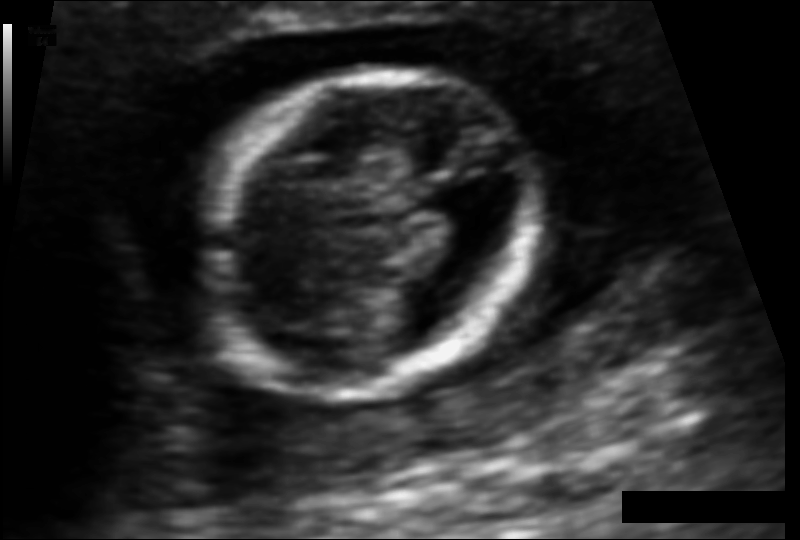
Fetal head ultrasound. Image width: 73.5 mm. Locate the fetal head.

Head: [184,68,538,394]